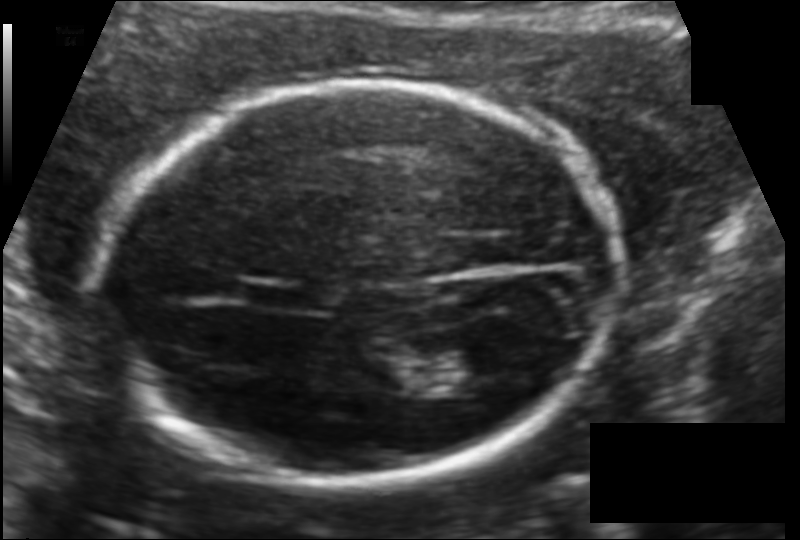
Fetal head ultrasound. Image width: 96.7 mm. Where is the lateral ventricle?

Lateral ventricle bounding box: [438,348,511,395]